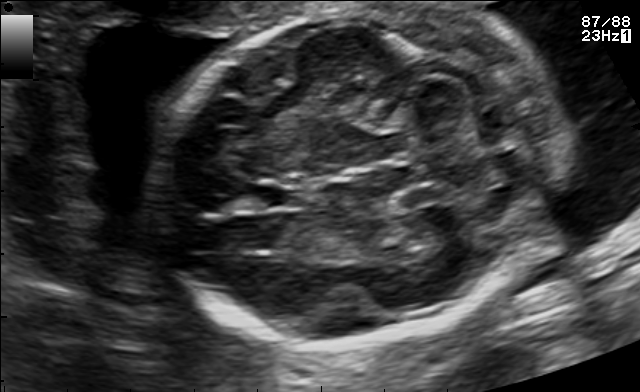
Fetal brain, trans-cerebellum plane. Locate the cavum septum pellucidum.

CSP: [245,183,301,209]